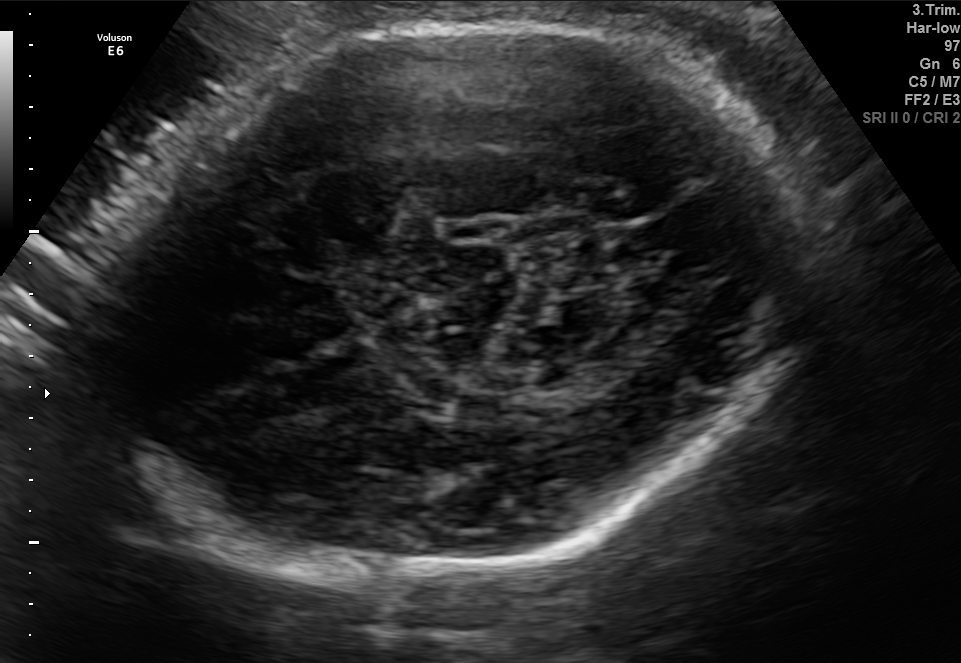
In this fetal brain, trans-thalamic plane, give the bounding box of the fetal head.

[87,13,818,588]